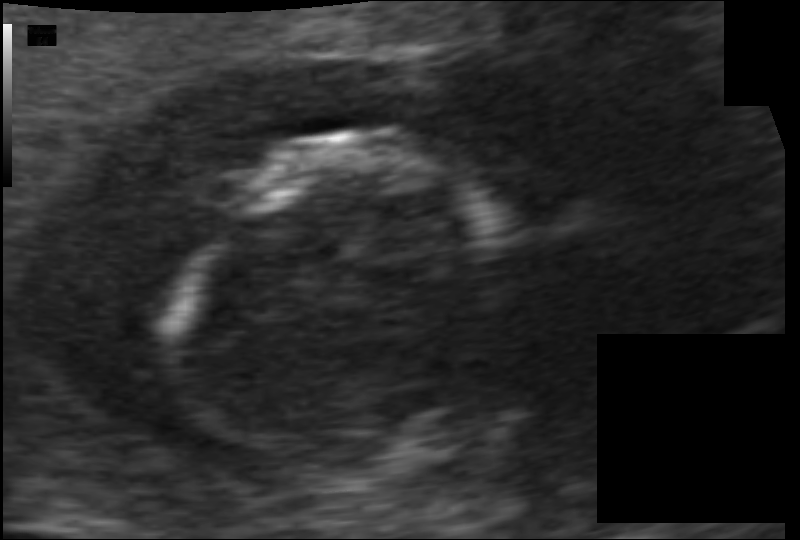
Fetal head ultrasound. Image width: 55.9 mm. Where is the fetal head?

Head bounding box: [180,135,496,457]